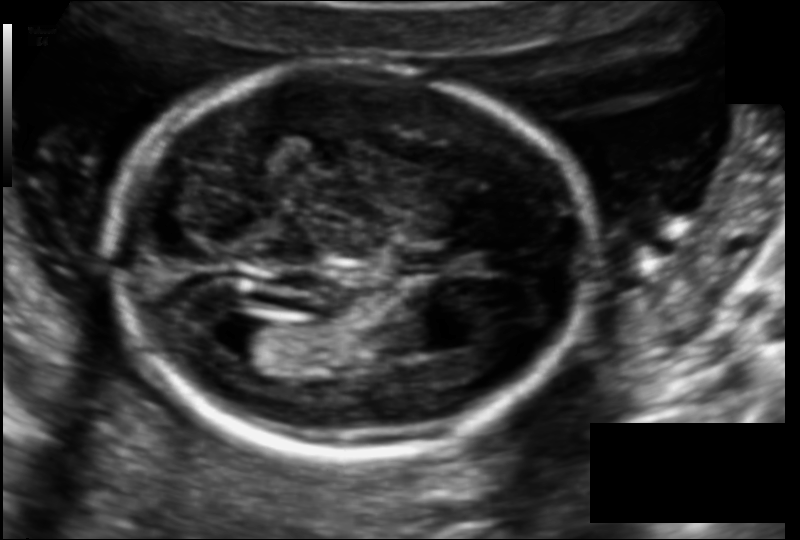
Fetal head ultrasound. Image width: 91.5 mm. Locate the cavum septum pellucidum.

CSP: [401,253,458,274]